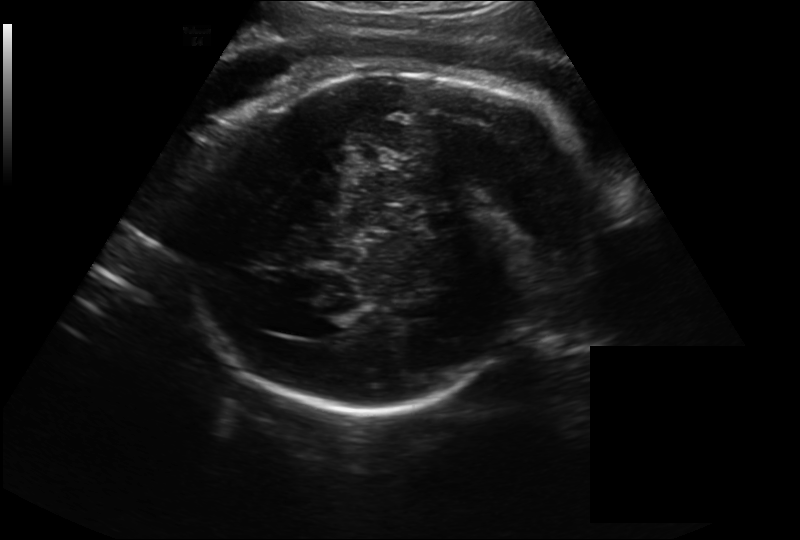
Fetal head ultrasound. Image width: 209.3 mm. Where is the lateral ventricle?

Lateral ventricle bounding box: [300,314,346,339]